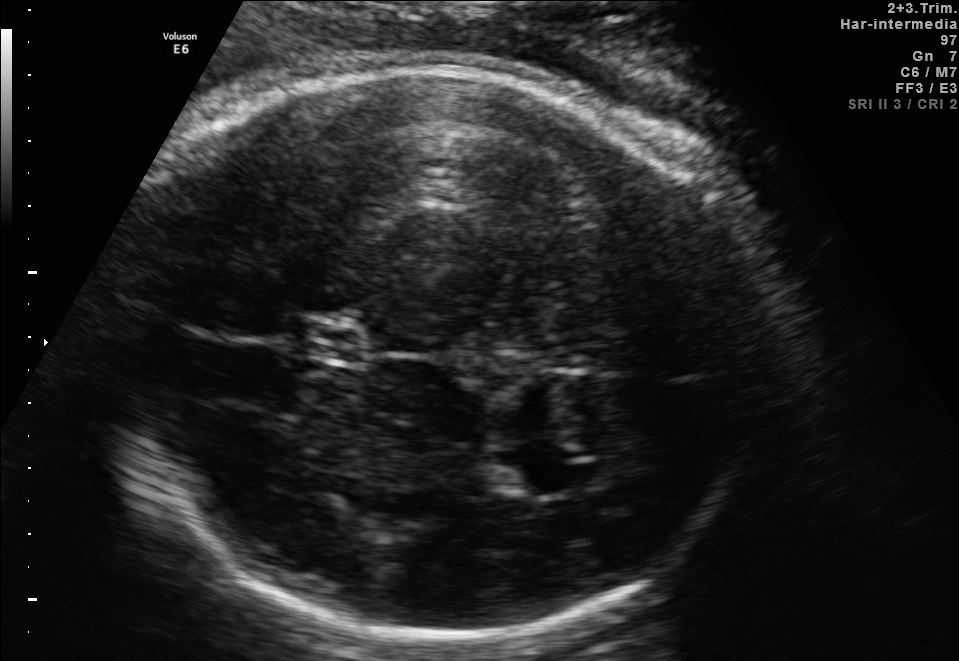
In this fetal brain, trans-thalamic plane, give bounding boxes for the head outline, cavum septum pellucidum (CSP), and lateral ventricle (LV), where visible.

Head: [96,67,769,634]
CSP: [290,317,364,363]
Lateral ventricle: [490,445,568,502]